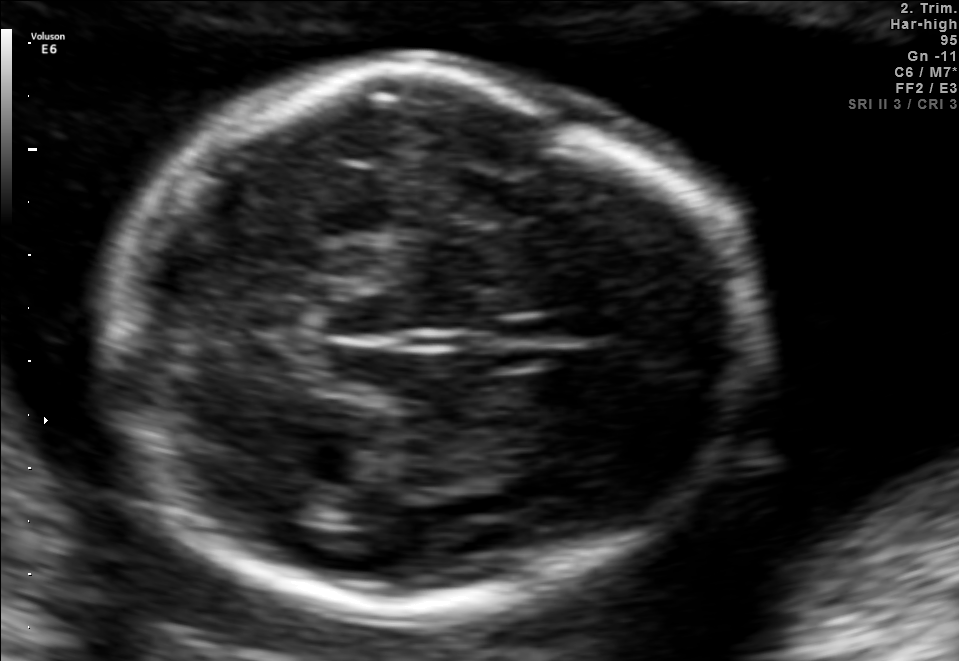
In this fetal brain, trans-thalamic plane, give bounding boxes for the head outline, cavum septum pellucidum (CSP), and lateral ventricle (LV), where visible.

Head: [100,72,751,611]
Lateral ventricle: [281,480,352,527]